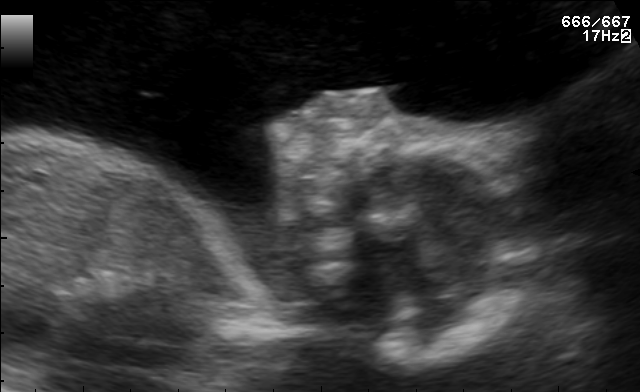
Identify the standard plane in this ultrasound image: fetal abdomen, fetal brain, fetal femur, fetal thorax, maternal cervix, or other. If it's fetal brain and one of the three standard brain planes (trans-thalamic, trans-cerebellum, trans-ventricular), name which.

Other